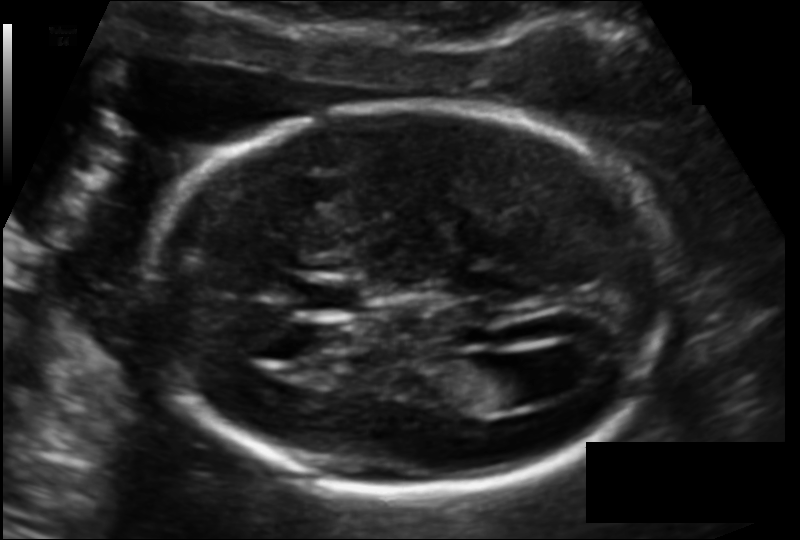
Estimate the fetal head circumference from this 2D ultrasound.

Head circumference: 171.7 mm (image width 94.5 mm).